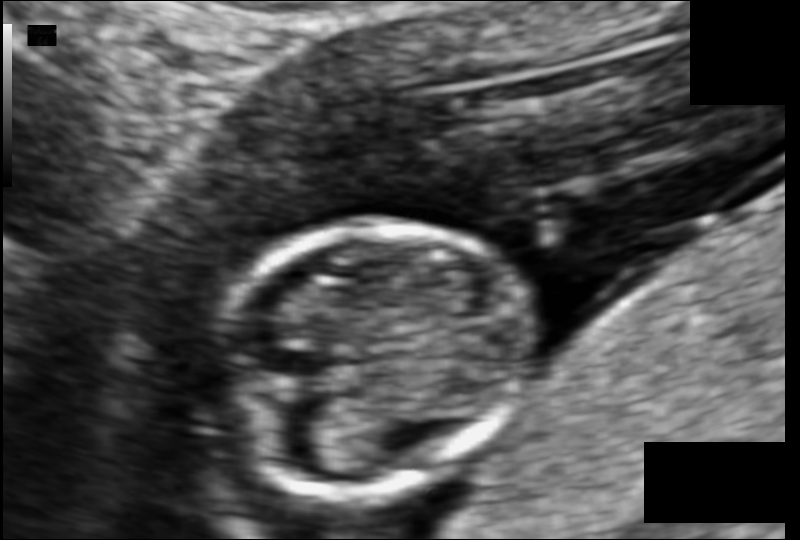
Measure the fetal head circumference shown in this ultrasound image. Image width: 62.1 mm.

Head circumference: 73.7 mm.